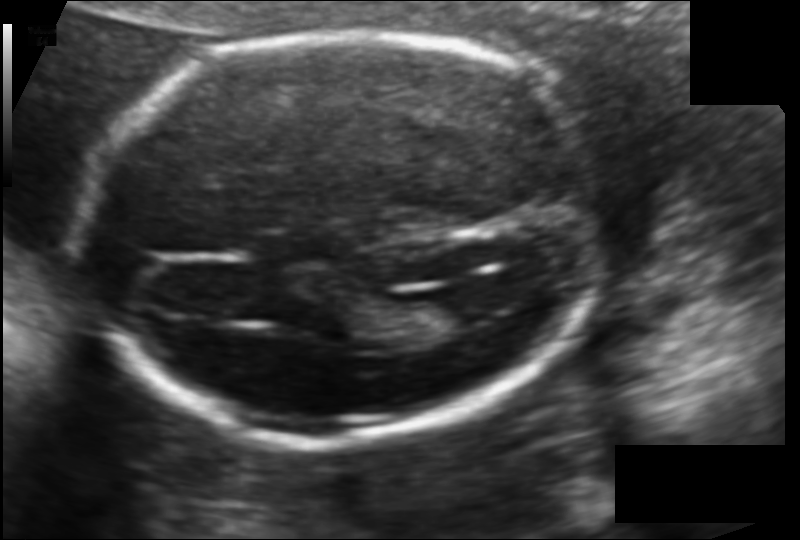
Measure the fetal head circumference shown in this ultrasound image. Image width: 94.7 mm.

Head circumference: 180.8 mm.